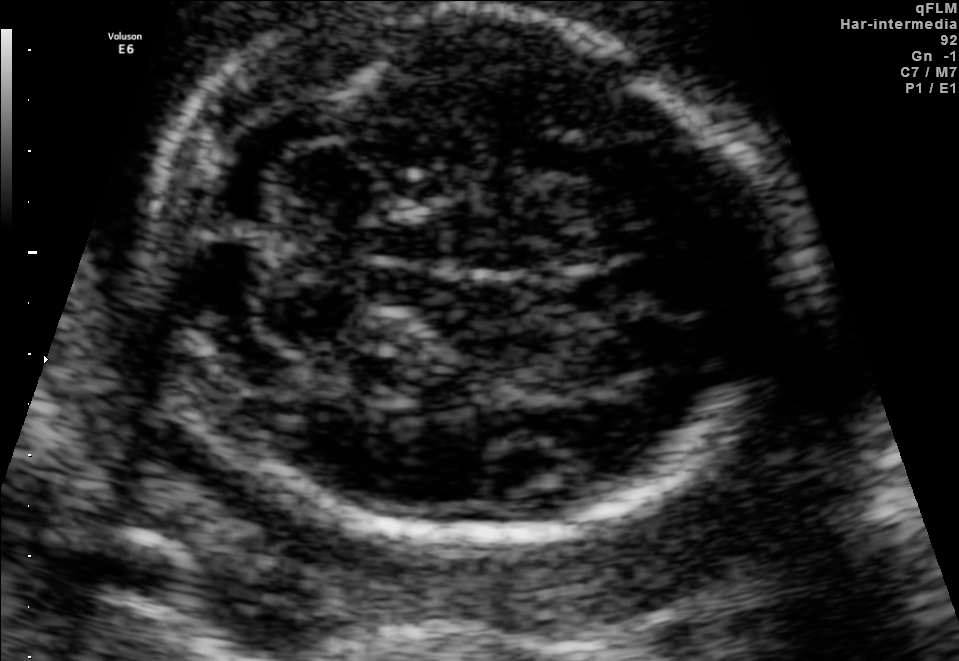
Fetal brain, trans-cerebellum plane. Locate the fetal head and, if visible, the cavum septum pellucidum (CSP) and lateral ventricle (LV). Give bounding boxes as [x1,y1,x2,y2].

Head: [147,8,772,537]